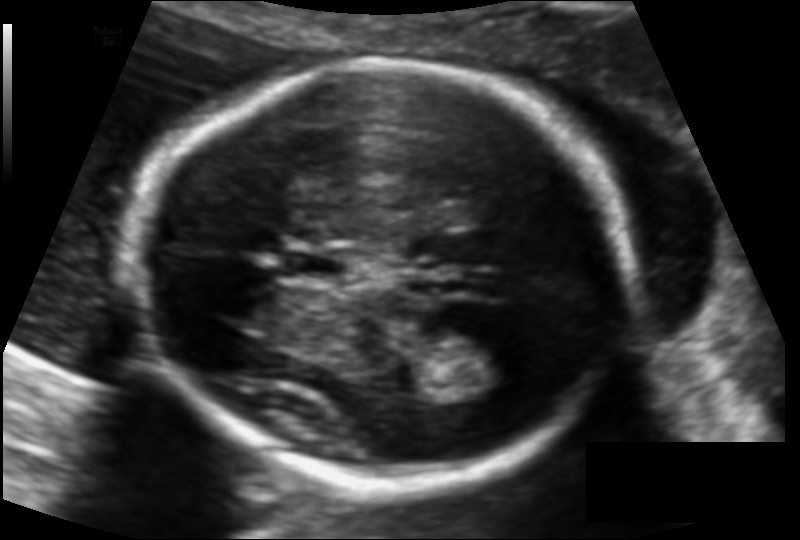
Fetal head ultrasound. Image width: 90.8 mm. Give [x1,y1,x2,y2] bounding boxes for each visible structure among: fetal head, CSP, LV.

Head: [141,60,631,482]
CSP: [284,249,346,283]